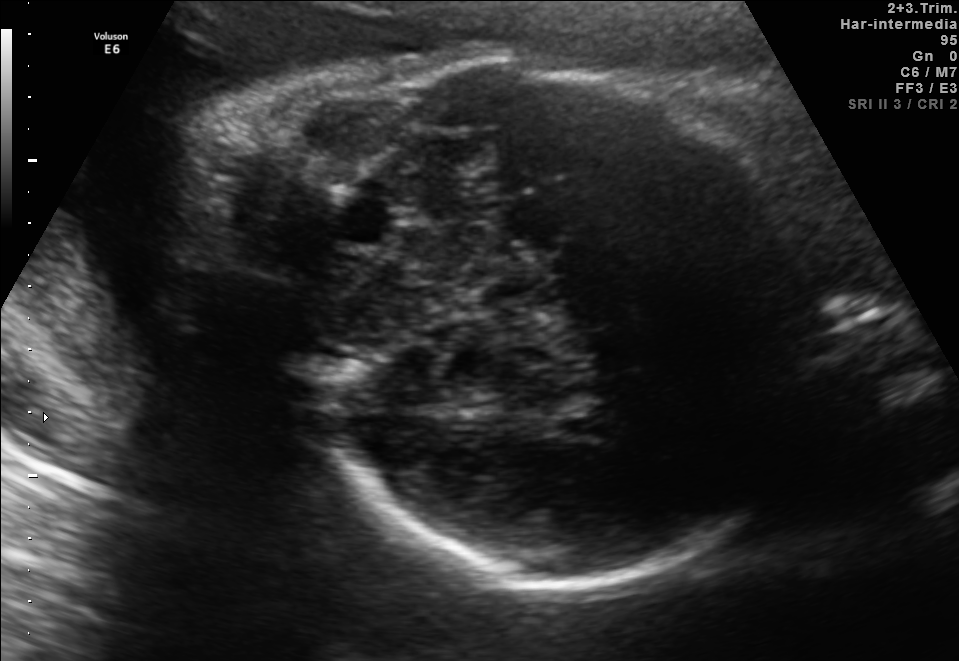
Which standard ultrasound plane is shown: fetal abdomen, fetal brain, fetal femur, fetal thorax, maternal cervix, or other? If it's fetal brain and one of the three standard brain planes (trans-thalamic, trans-cerebellum, trans-ventricular), name which.

Fetal brain